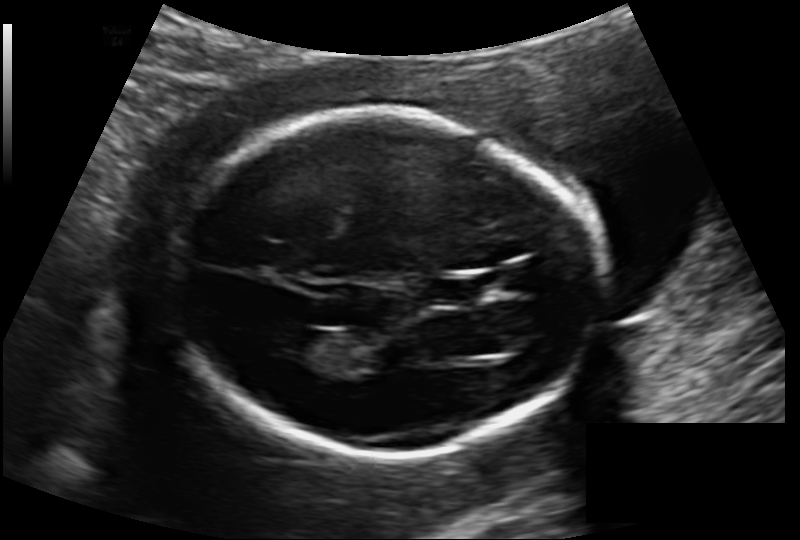
Fetal head ultrasound. Image width: 106.3 mm. Where is the fetal head?

Head bounding box: [174,110,601,457]